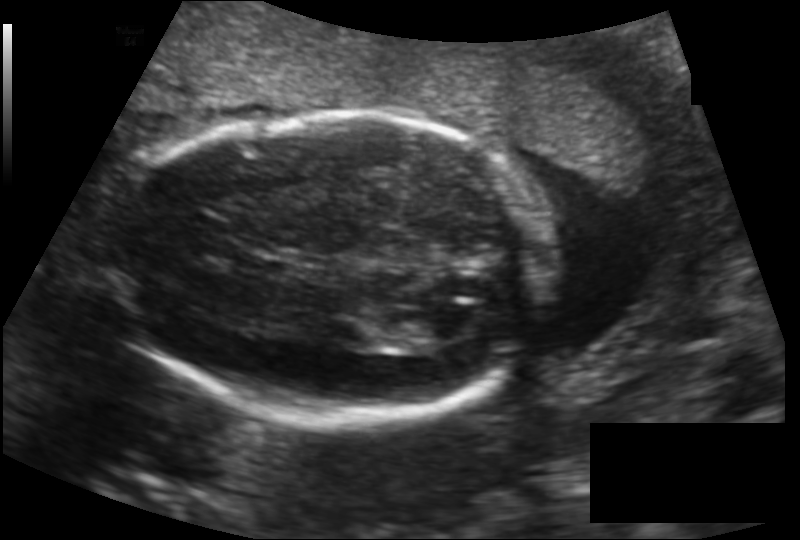
Fetal head ultrasound. Image width: 116.6 mm. Where is the lateral ventricle?

Lateral ventricle bounding box: [426,305,482,341]